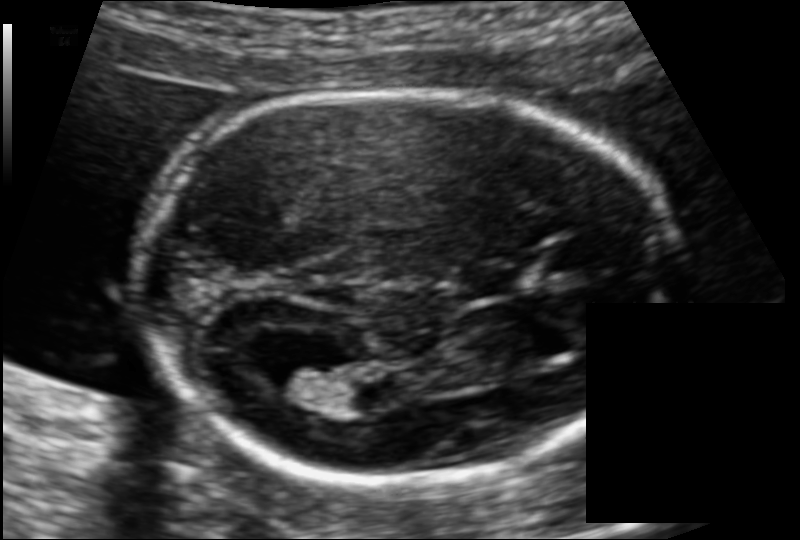
Estimate the fetal head circumference from this 2D ultrasound. Image width: 85.1 mm.

Head circumference: 159.9 mm.